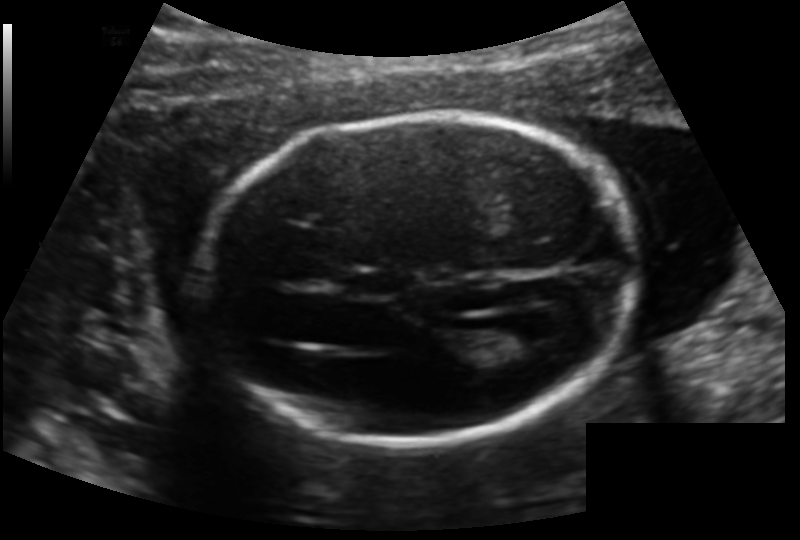
In this fetal head ultrasound, give the bounding box of the fetal head. Image width: 112.1 mm.

[203,114,637,444]